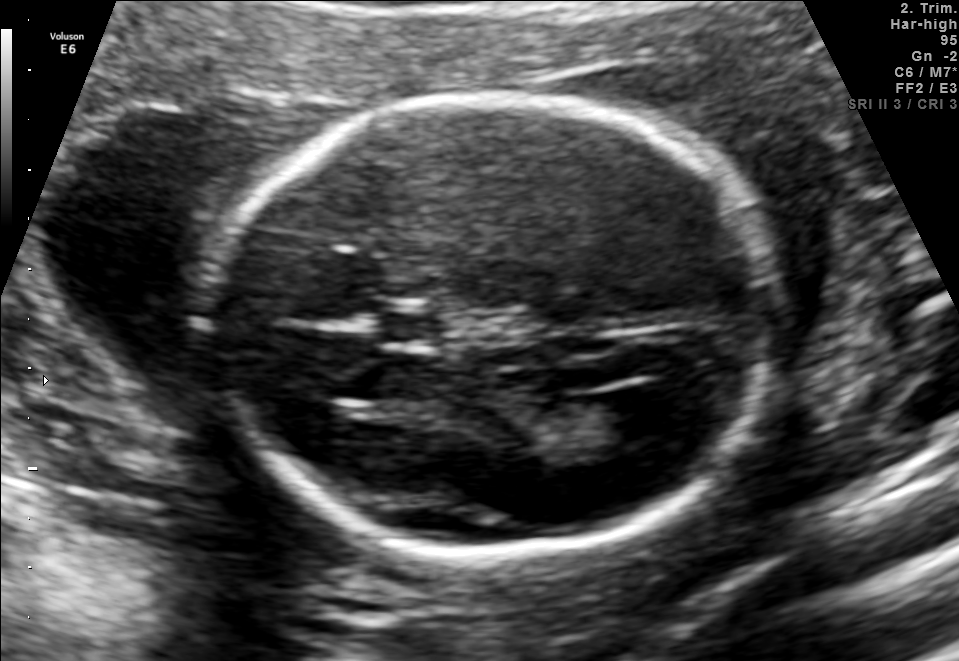
Fetal brain, trans-ventricular plane. Locate the fetal head.

Head: [194,87,797,562]